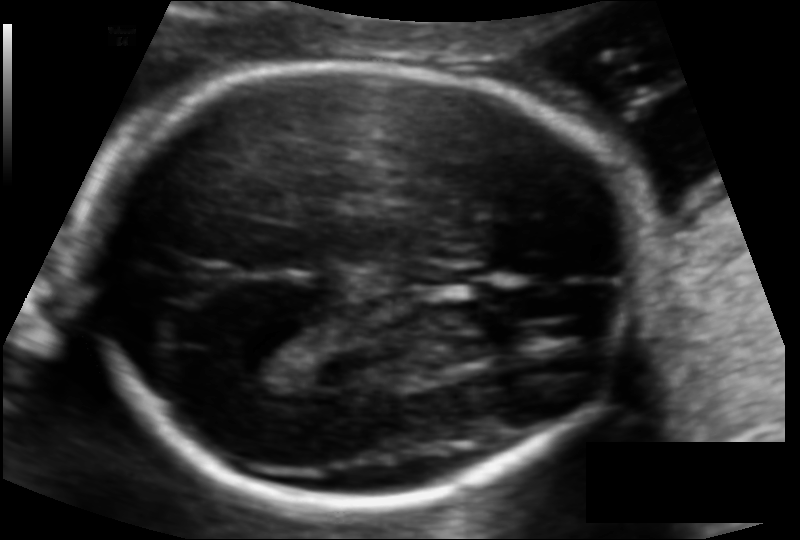
Fetal head ultrasound. Image width: 86.6 mm. Give [x1,y1,x2,y2] bounding boxes for each visible structure among: fetal head, CSP, LV.

Head: [82,65,643,505]